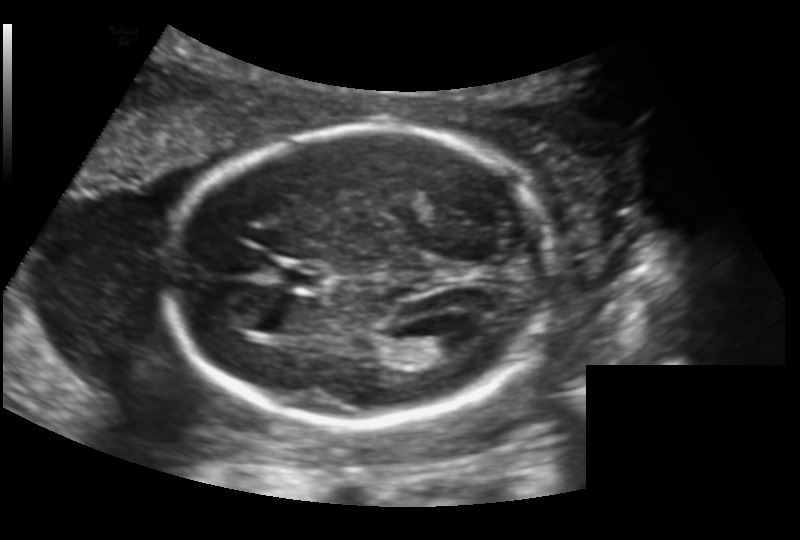
In this fetal head ultrasound, give the bounding box of the cavum septum pellucidum. Image width: 125.0 mm.

[272,258,329,295]